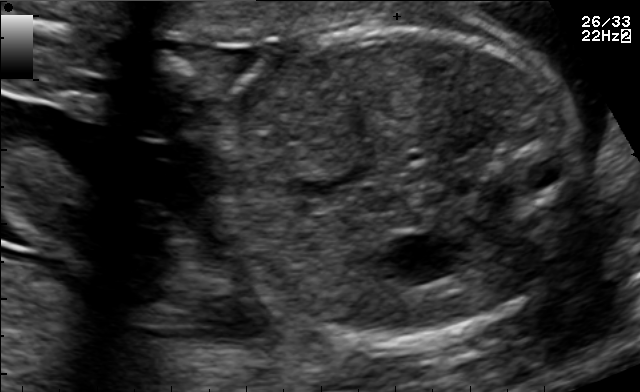
Classify this ultrasound image as one of these — fetal abdomen, fetal brain, fetal femur, fetal thorax, maternal cervix, or other. If it's fetal brain and one of the three standard brain planes (trans-thalamic, trans-cerebellum, trans-ventricular), name which.

Fetal abdomen